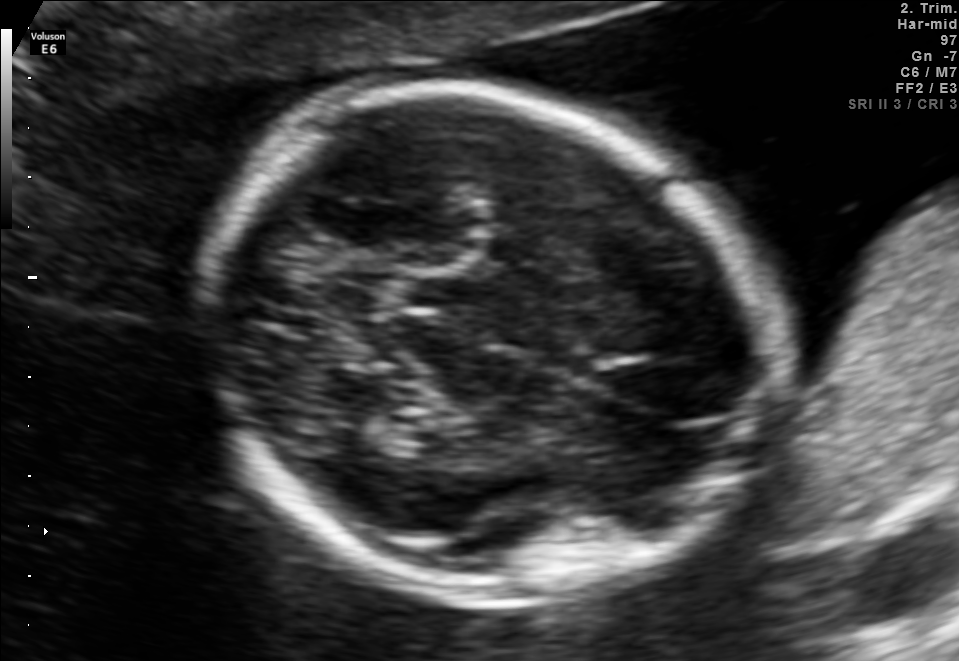
In this fetal brain, trans-thalamic plane, give the bounding box of the fetal head.

[194,88,775,597]